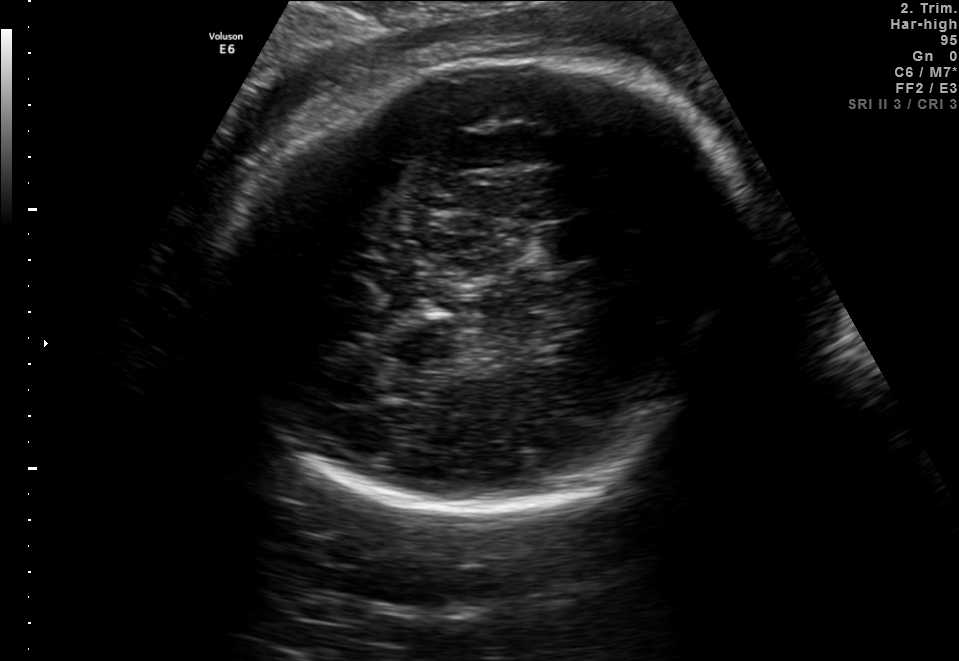
Fetal brain, trans-thalamic plane. Where is the fetal head?

Head bounding box: [213,62,764,511]